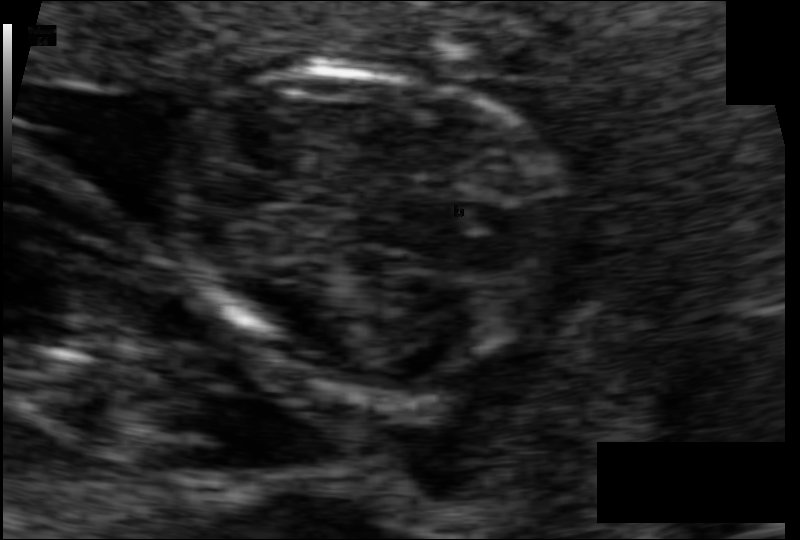
In this fetal head ultrasound, give the bounding box of the fetal head. Image width: 48.5 mm.

[166,64,567,373]